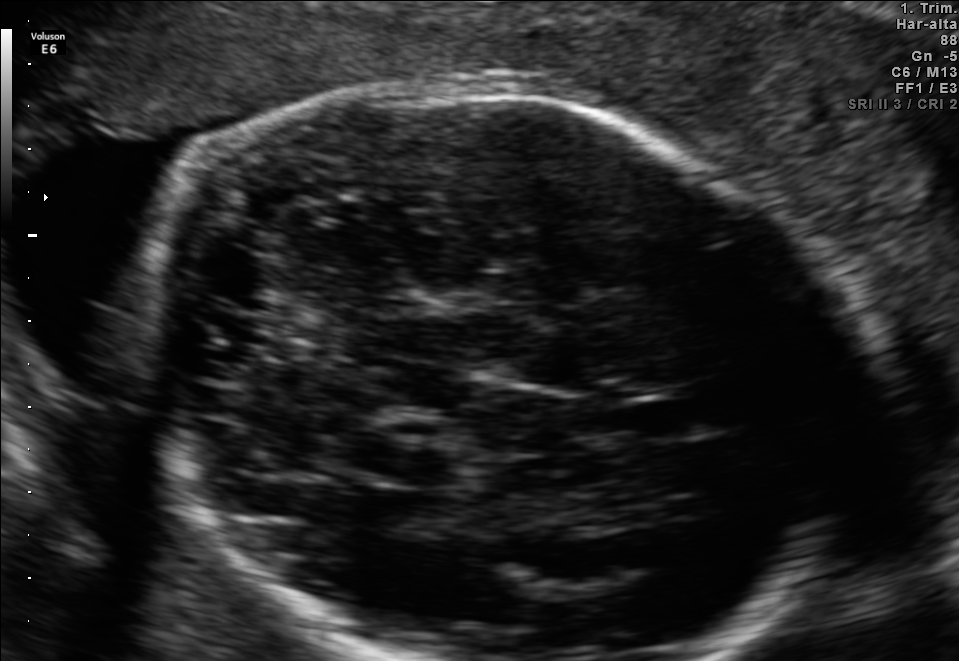
Classify this ultrasound image as one of these — fetal abdomen, fetal brain, fetal femur, fetal thorax, maternal cervix, or other. If it's fetal brain and one of the three standard brain planes (trans-thalamic, trans-cerebellum, trans-ventricular), name which.

Fetal brain (trans-thalamic plane)